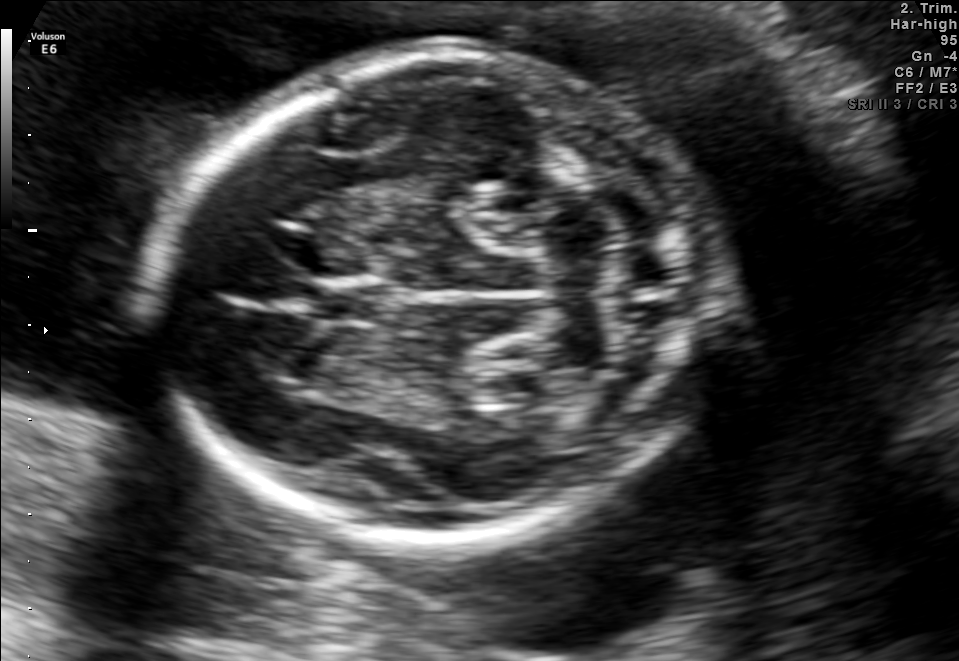
Fetal brain, trans-cerebellum plane. Locate the fetal head.

Head: [154,51,715,538]